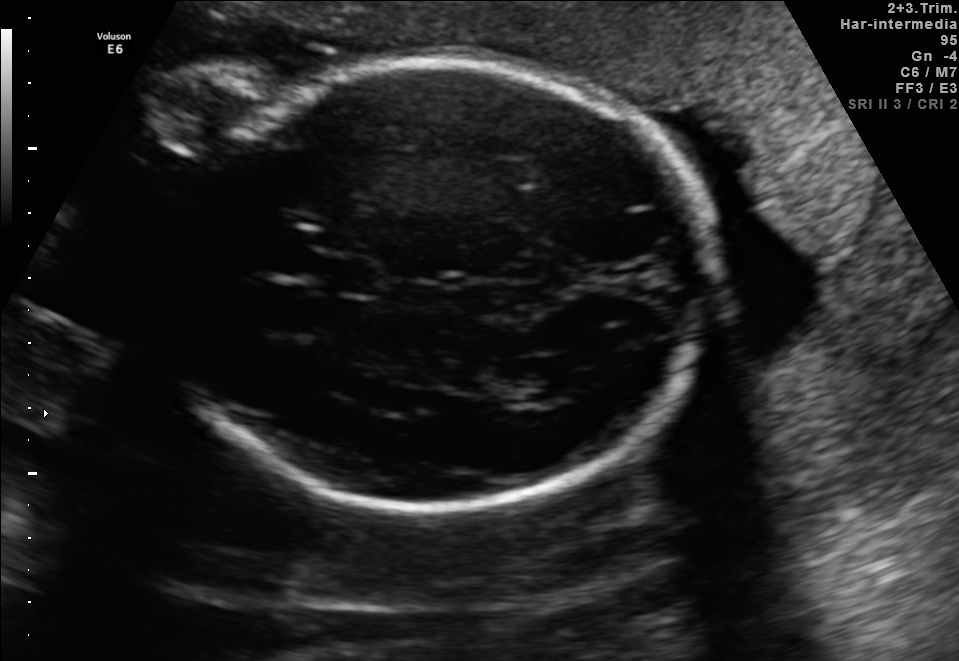
Fetal brain, trans-ventricular plane. Where is the fetal head?

Head bounding box: [161,55,724,516]